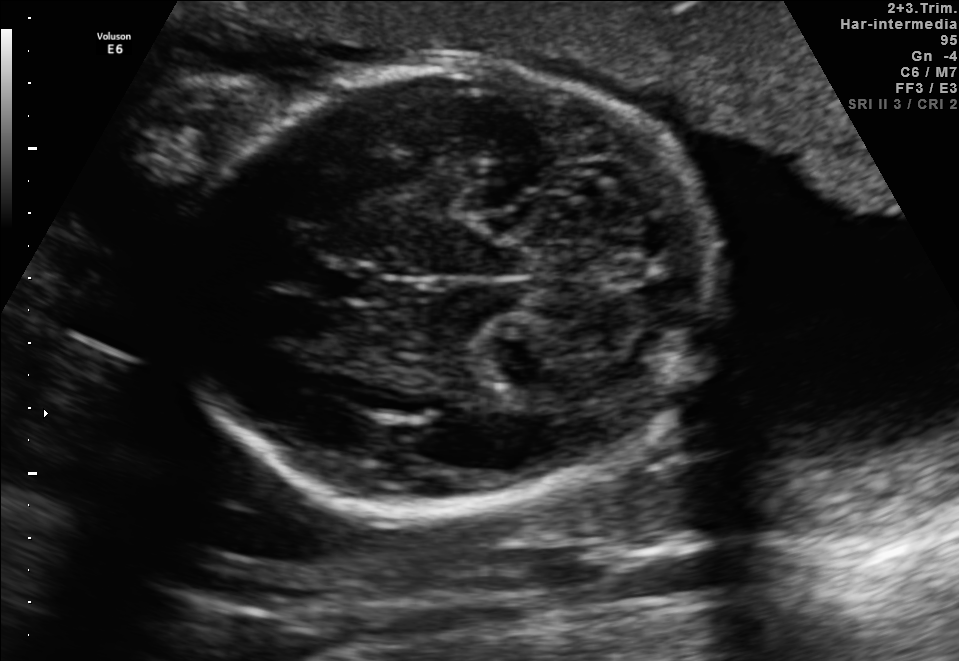
Fetal brain, trans-cerebellum plane. Where is the cavum septum pellucidum?

CSP bounding box: [319,262,382,305]